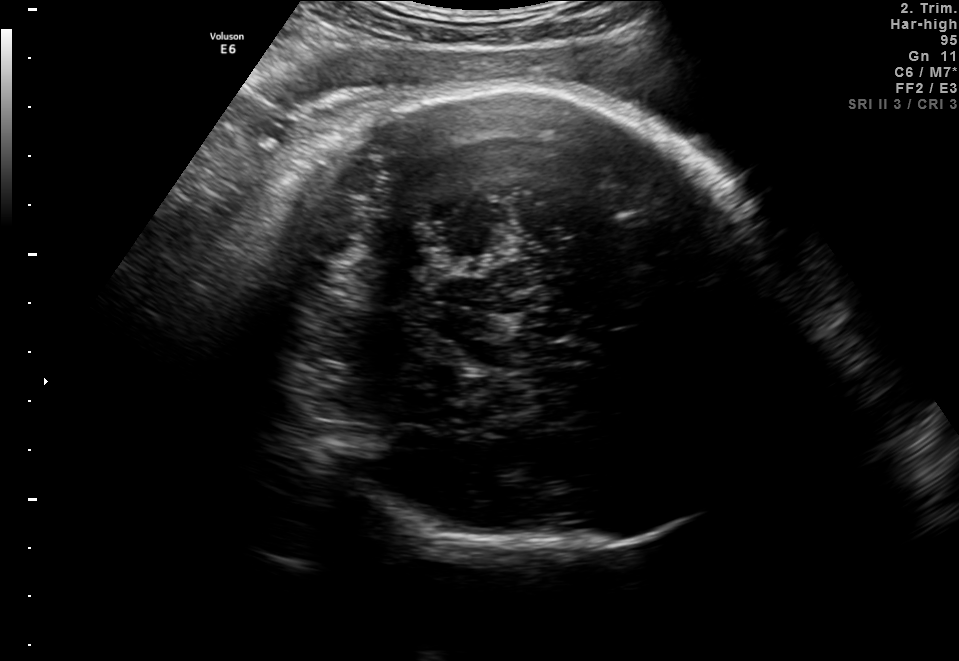
Fetal brain, trans-thalamic plane. Give [x1,y1,x2,y2] bounding boxes for each visible structure among: fetal head, CSP, LV.

Head: [246,88,787,555]